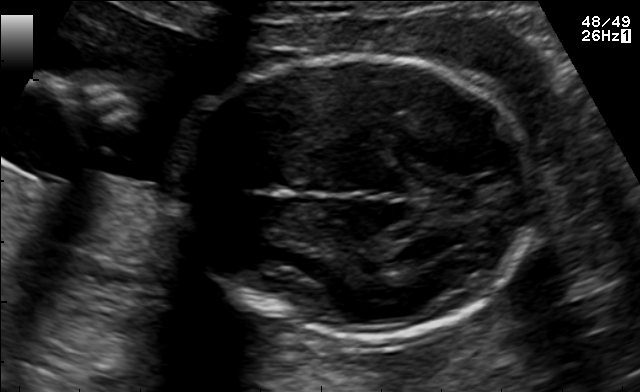
Fetal brain, trans-thalamic plane. Where is the fetal head?

Head bounding box: [182,56,537,340]